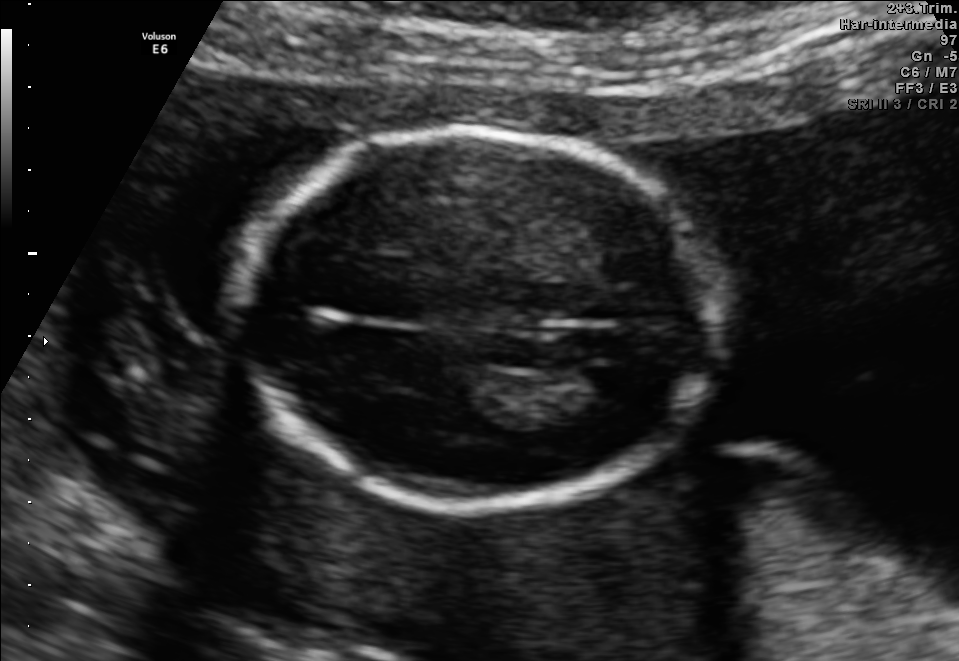
Fetal brain, trans-ventricular plane. Give [x1,y1,x2,y2] bounding boxes for each visible structure among: fetal head, CSP, LV.

Head: [226,122,737,515]
Lateral ventricle: [579,363,636,402]